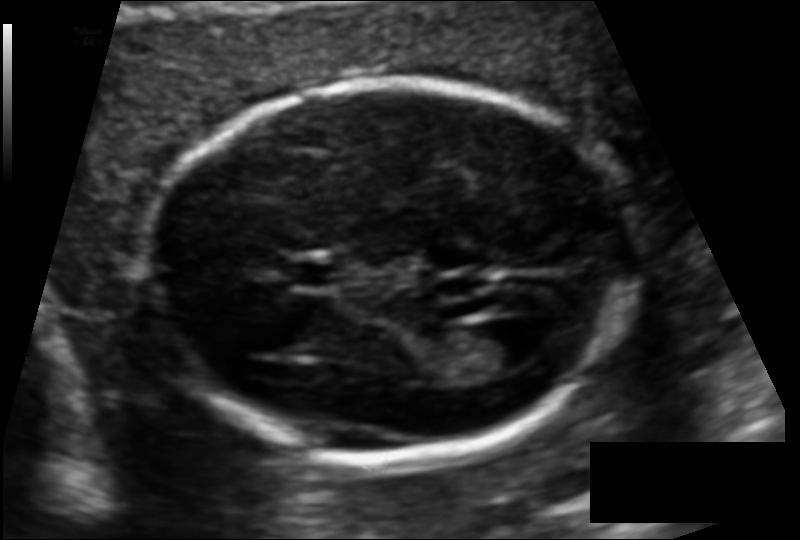
Fetal head ultrasound. Image width: 88.0 mm. Where is the lateral ventricle?

Lateral ventricle bounding box: [462,309,552,380]